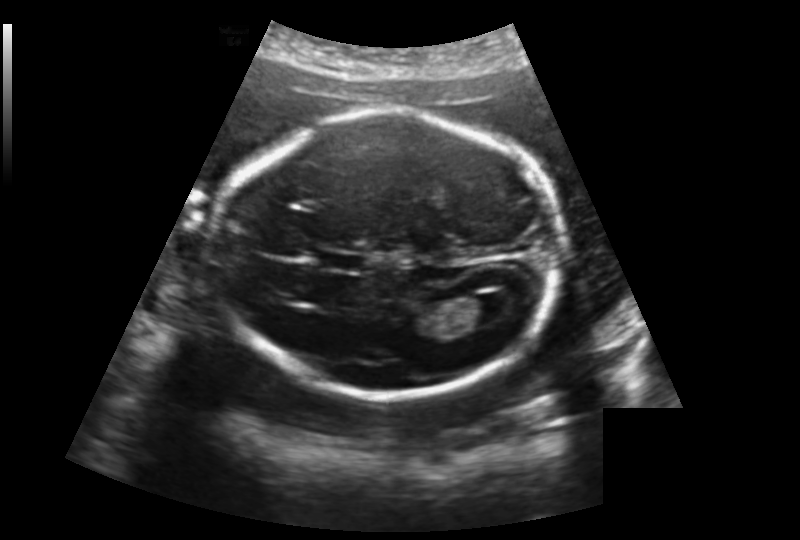
Fetal head ultrasound. Image width: 150.3 mm. Where is the lateral ventricle?

Lateral ventricle bounding box: [462,289,520,330]